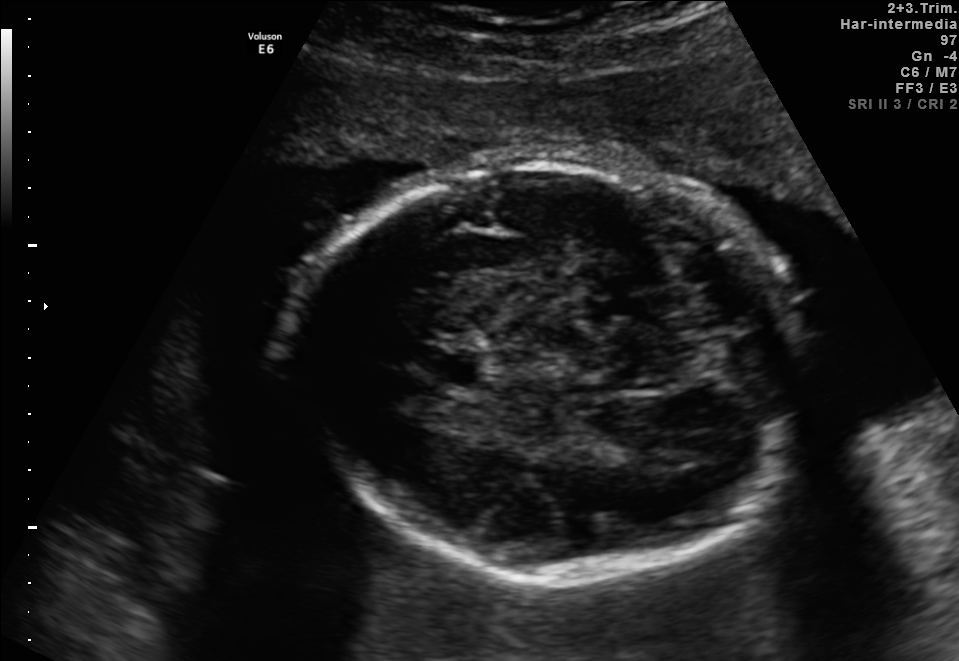
Which standard ultrasound plane is shown: fetal abdomen, fetal brain, fetal femur, fetal thorax, maternal cervix, or other? If it's fetal brain and one of the three standard brain planes (trans-thalamic, trans-cerebellum, trans-ventricular), name which.

Fetal brain (trans-thalamic plane)